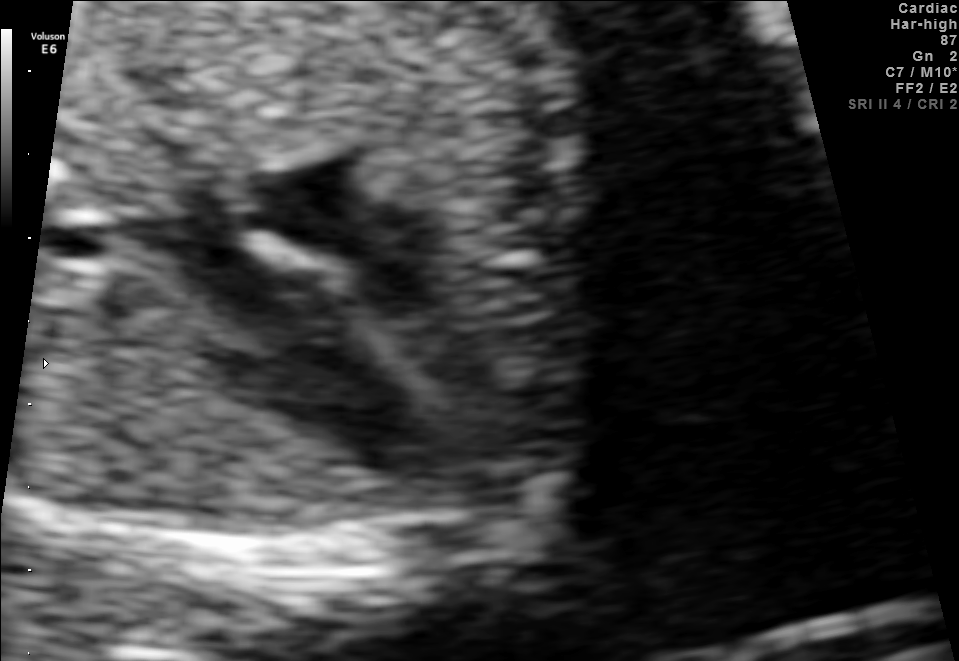
This is a 2D ultrasound frame. Does it show fetal abdomen, fetal brain, fetal femur, fetal thorax, maternal cervix, or other? If it's fetal brain and one of the three standard brain planes (trans-thalamic, trans-cerebellum, trans-ventricular), name which.

Fetal thorax